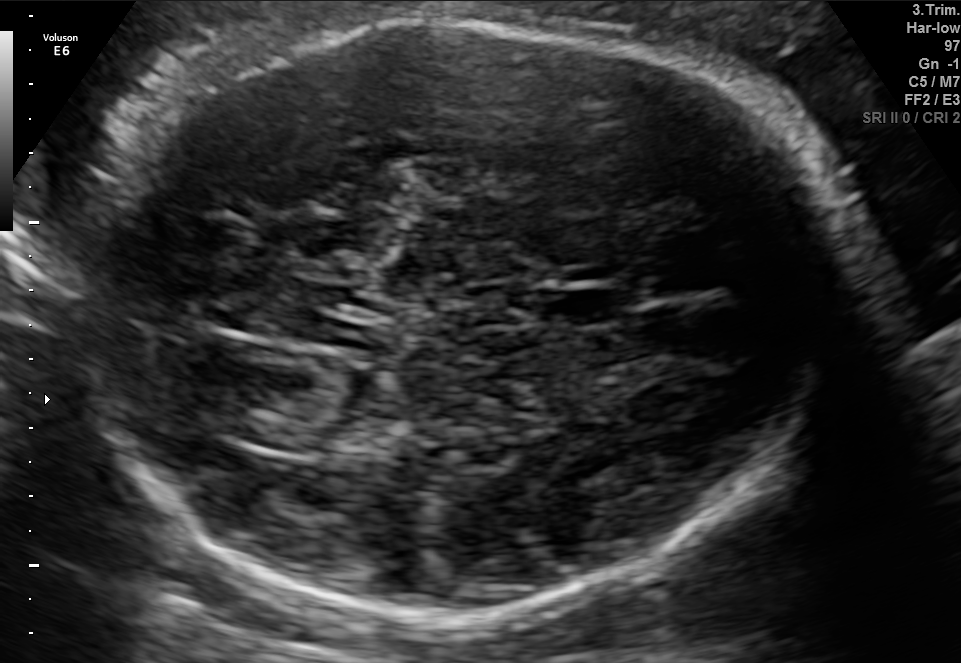
Fetal brain, trans-thalamic plane. Locate the cavum septum pellucidum.

CSP: [537,287,624,326]